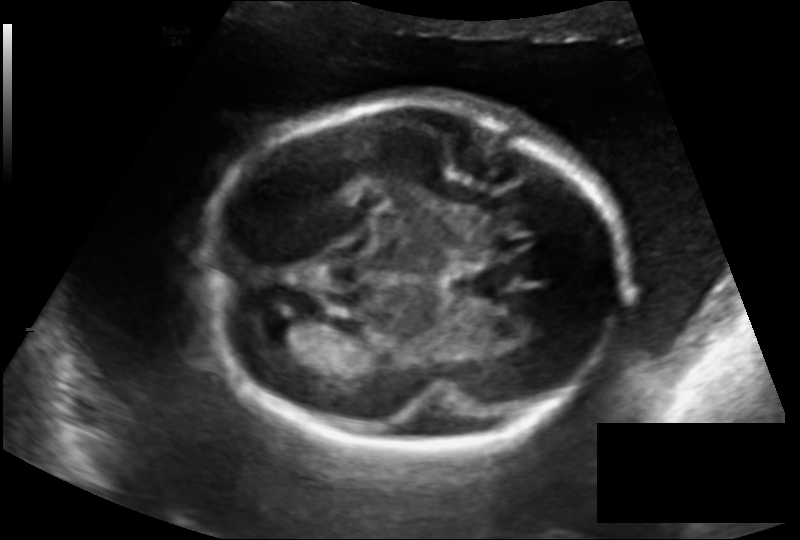
Fetal head ultrasound. Image width: 129.7 mm. Locate the fetal head and, if visible, the cavum septum pellucidum (CSP) and lateral ventricle (LV). Give bounding boxes as [x1,y1,x2,y2].

Head: [207,97,620,454]
Lateral ventricle: [246,302,302,351]